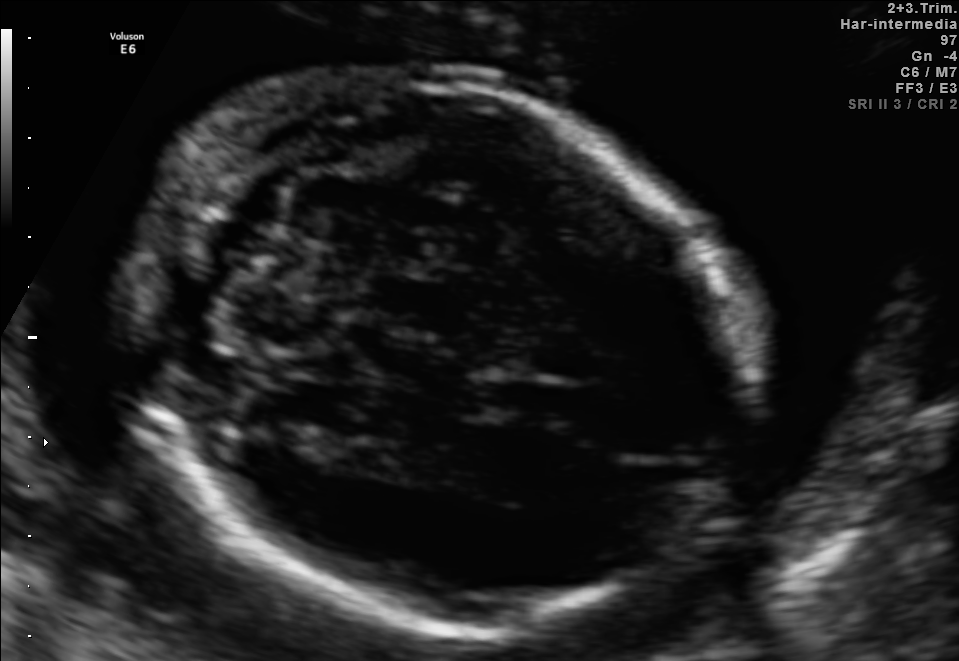
Fetal brain, trans-cerebellum plane. Locate the fetal head and, if visible, the cavum septum pellucidum (CSP) and lateral ventricle (LV). Give bounding boxes as [x1,y1,x2,y2].

Head: [130,78,741,627]